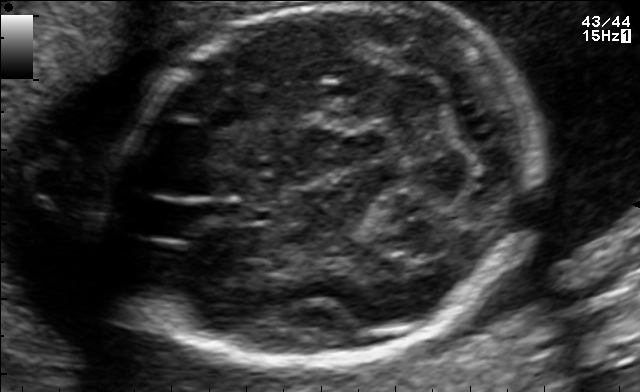
Fetal brain, trans-cerebellum plane. Locate the fetal head and, if visible, the cavum septum pellucidum (CSP) and lateral ventricle (LV). Give bounding boxes as [x1,y1,x2,y2].

Head: [111,3,545,364]